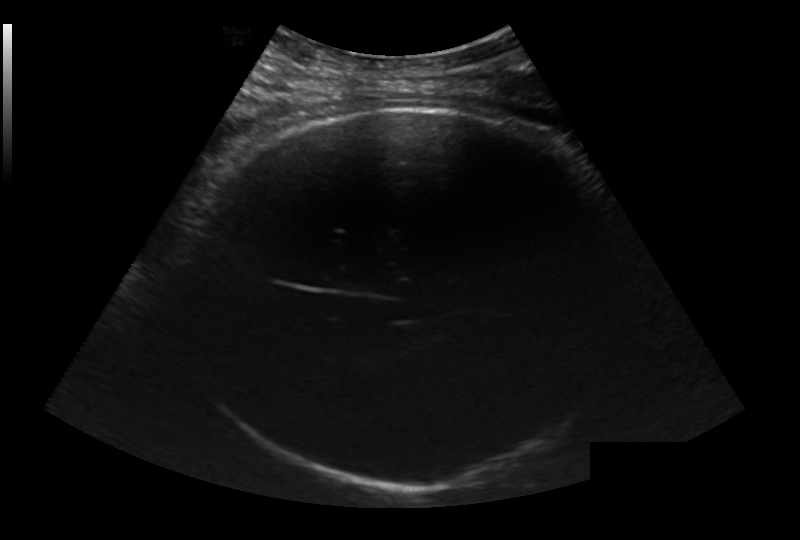
In this fetal head ultrasound, give the bounding box of the fetal head. Image width: 188.6 mm.

[189,105,619,489]